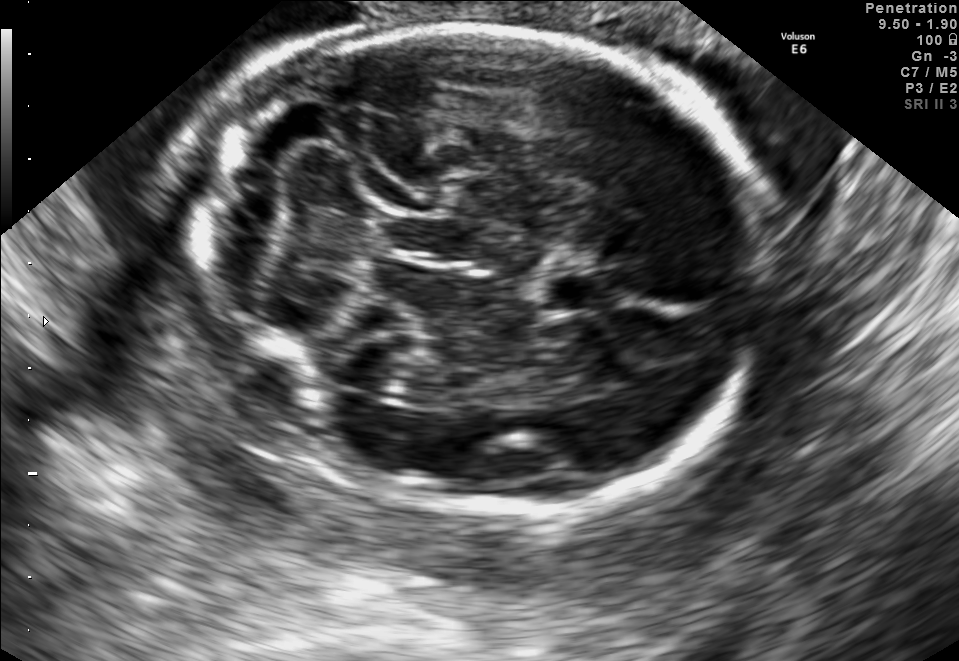
Fetal brain, trans-cerebellum plane. Locate the cavum septum pellucidum.

CSP: [535,267,625,317]